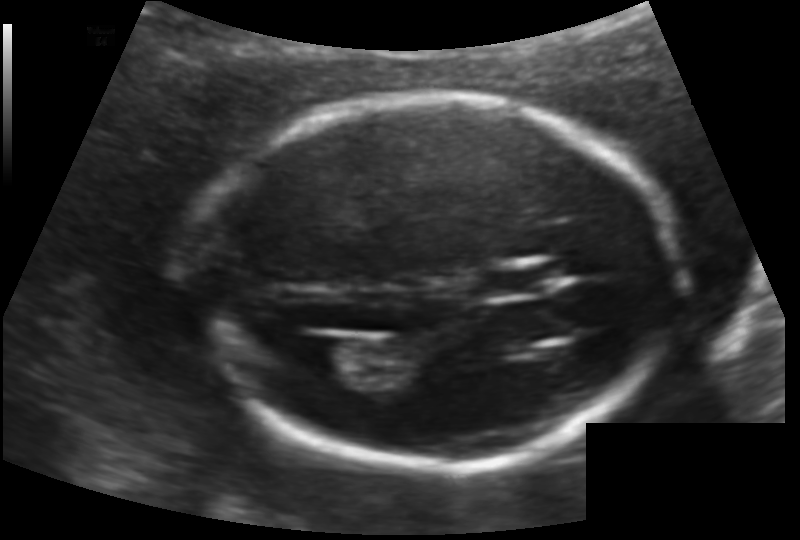
Estimate the fetal head circumference from this 2D ultrasound. Image width: 99.5 mm.

Head circumference: 169.8 mm.